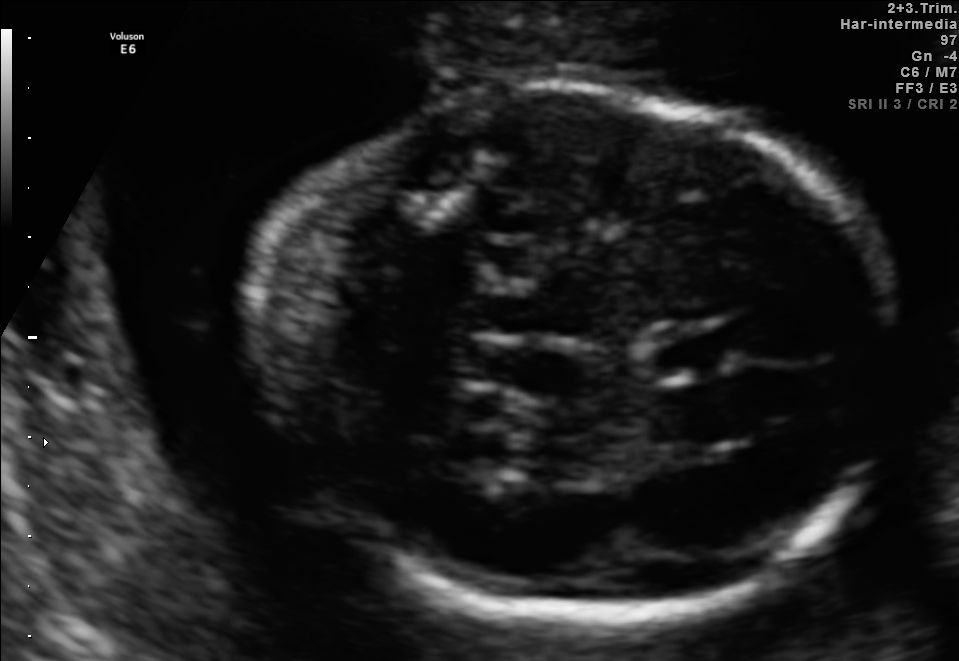
This is a 2D ultrasound frame. Does it show fetal abdomen, fetal brain, fetal femur, fetal thorax, maternal cervix, or other? If it's fetal brain and one of the three standard brain planes (trans-thalamic, trans-cerebellum, trans-ventricular), name which.

Fetal brain (trans-thalamic plane)